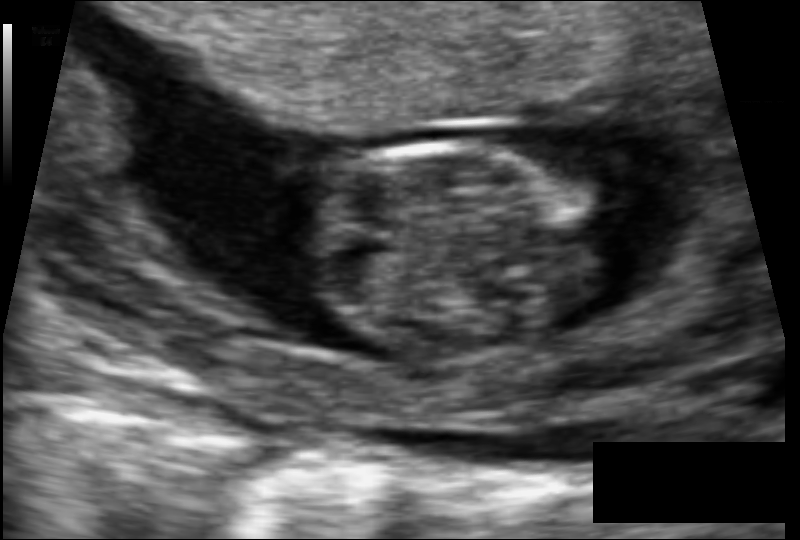
Estimate the fetal head circumference from this 2D ultrasound.

Head circumference: 60.3 mm (image width 61.8 mm).